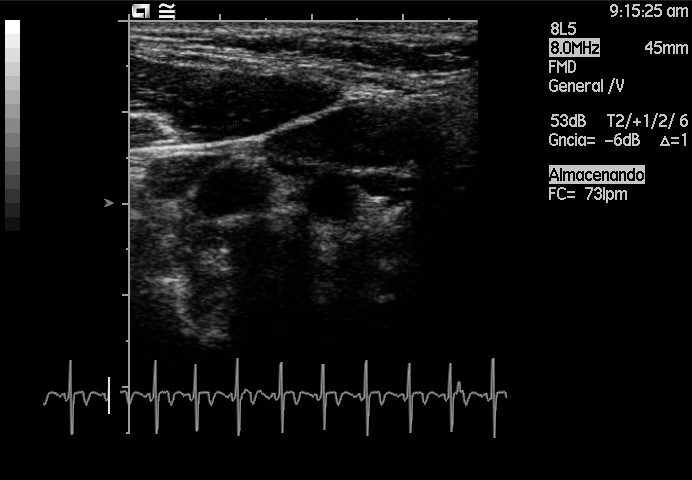
Classify this ultrasound image as one of these — fetal abdomen, fetal brain, fetal femur, fetal thorax, maternal cervix, or other. If it's fetal brain and one of the three standard brain planes (trans-thalamic, trans-cerebellum, trans-ventricular), name which.

Other